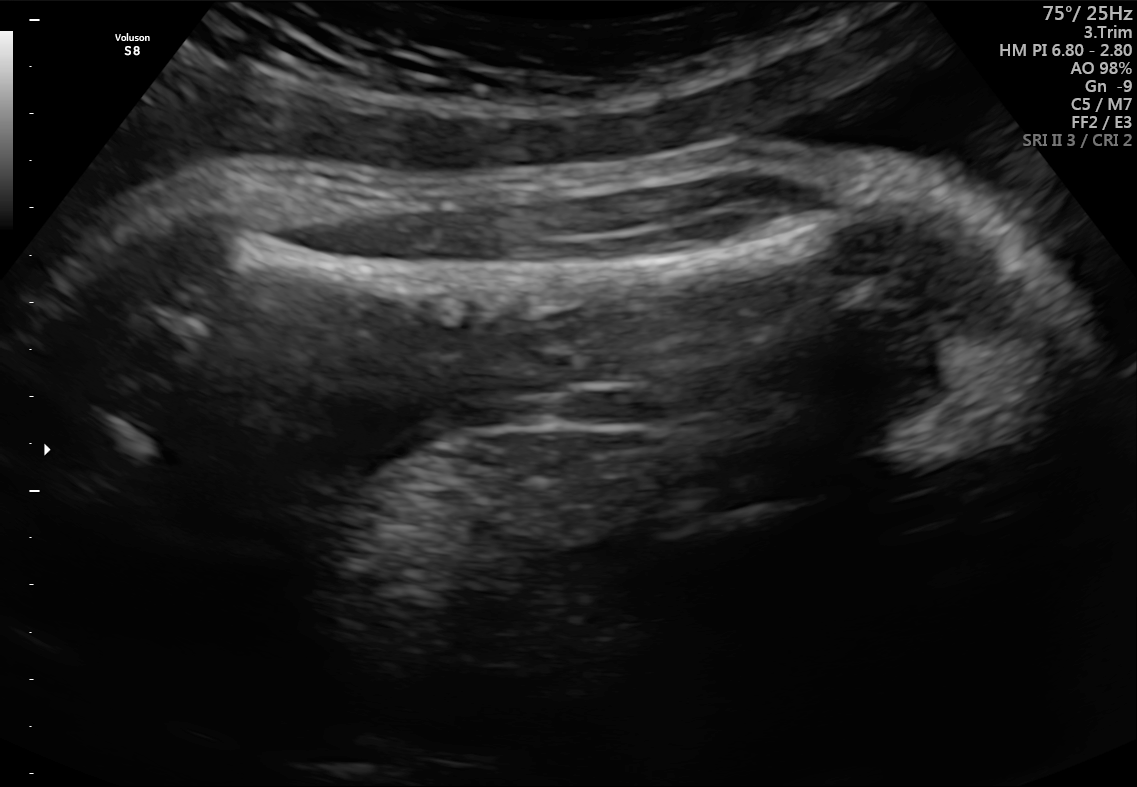
Which standard ultrasound plane is shown: fetal abdomen, fetal brain, fetal femur, fetal thorax, maternal cervix, or other? If it's fetal brain and one of the three standard brain planes (trans-thalamic, trans-cerebellum, trans-ventricular), name which.

Fetal femur